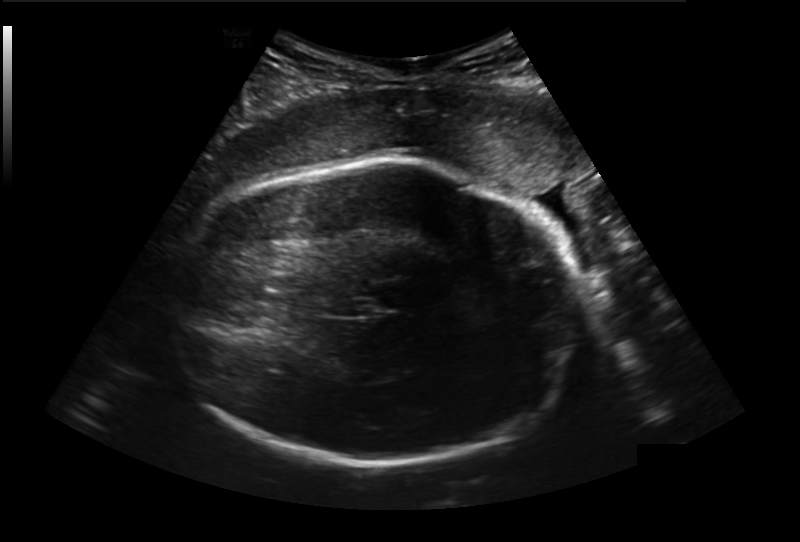
From this fetal ultrasound, estimate the head circumference (image width 188.7 mm).

Head circumference: 273.4 mm.